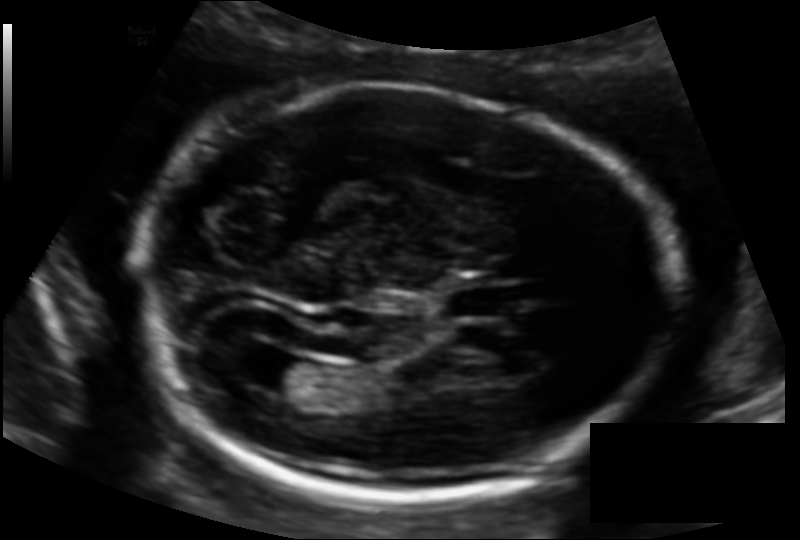
In this fetal head ultrasound, give the bounding box of the fetal head. Image width: 103.6 mm.

[148,84,667,498]